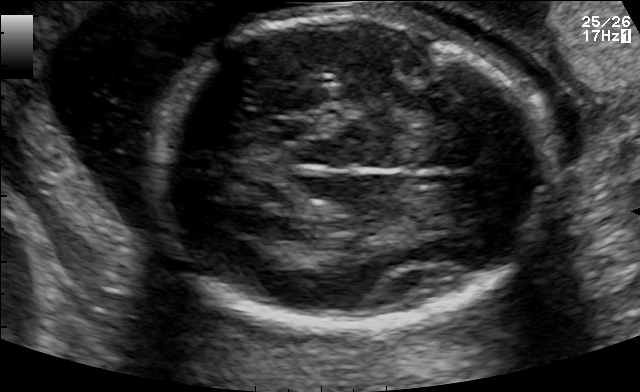
In this fetal brain, trans-thalamic plane, give bounding boxes for the head outline, cavum septum pellucidum (CSP), and lateral ventricle (LV), where visible.

Head: [153,18,553,326]